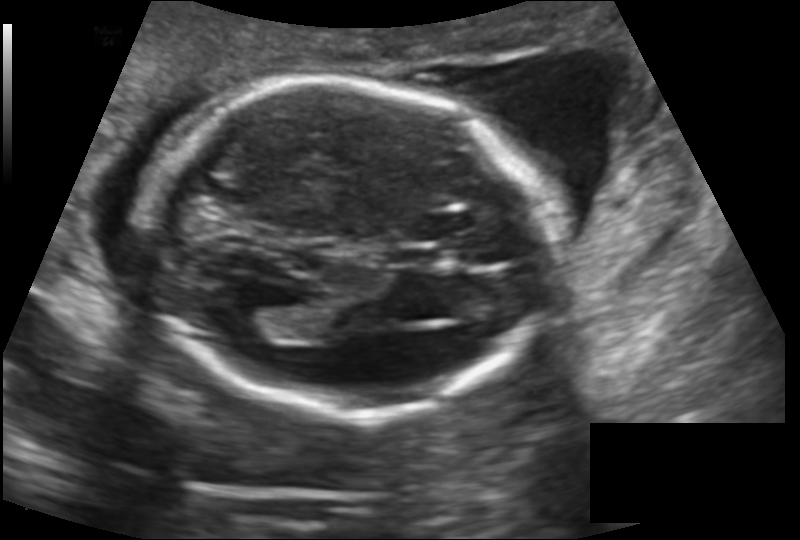
What is the fetal head circumference? Image width is 116.4 mm.

175.0 mm